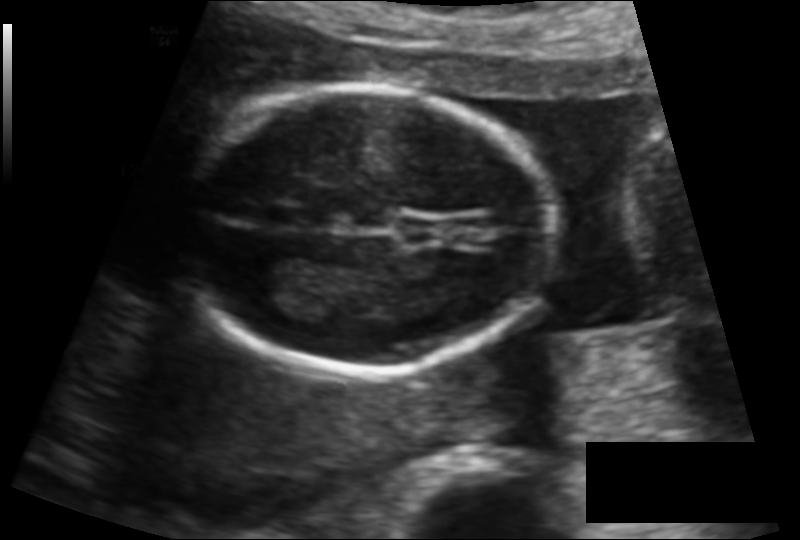
Estimate the fetal head circumference from this 2D ultrasound. Image width: 93.2 mm.

Head circumference: 125.2 mm.